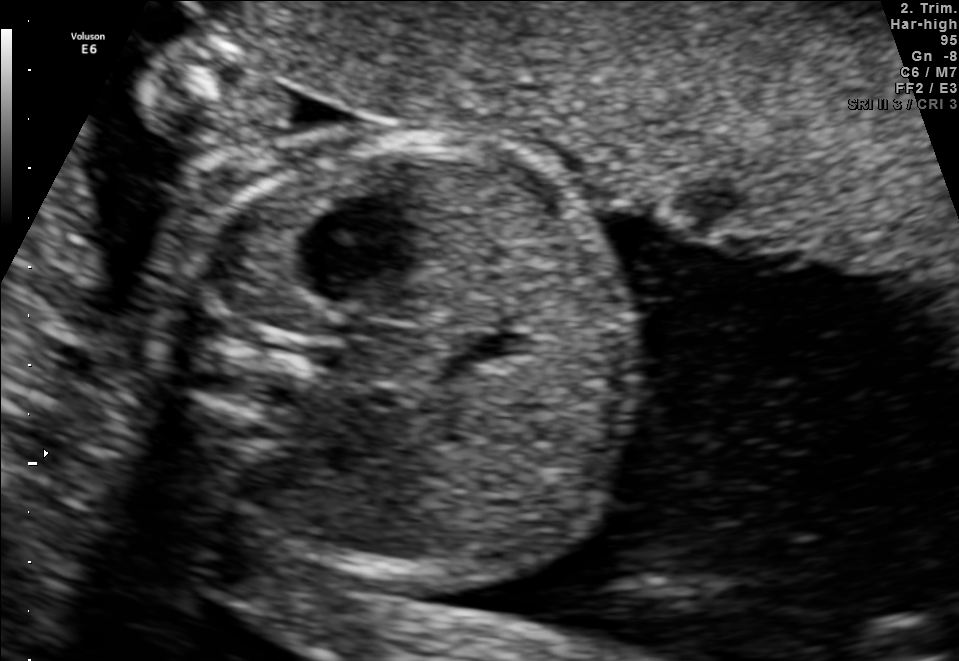
Identify the standard plane in this ultrasound image: fetal abdomen, fetal brain, fetal femur, fetal thorax, maternal cervix, or other. If it's fetal brain and one of the three standard brain planes (trans-thalamic, trans-cerebellum, trans-ventricular), name which.

Fetal abdomen